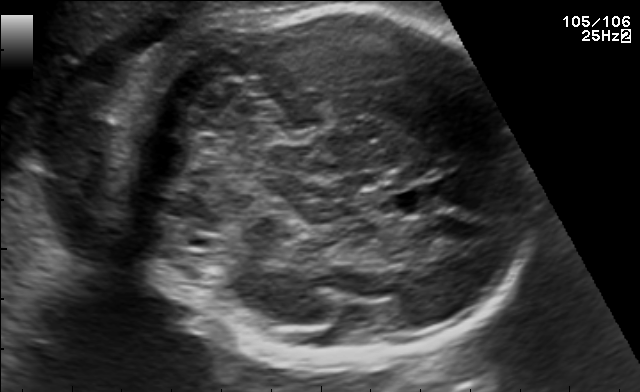
Fetal brain, trans-cerebellum plane. Locate the fetal head.

Head: [135,5,519,371]